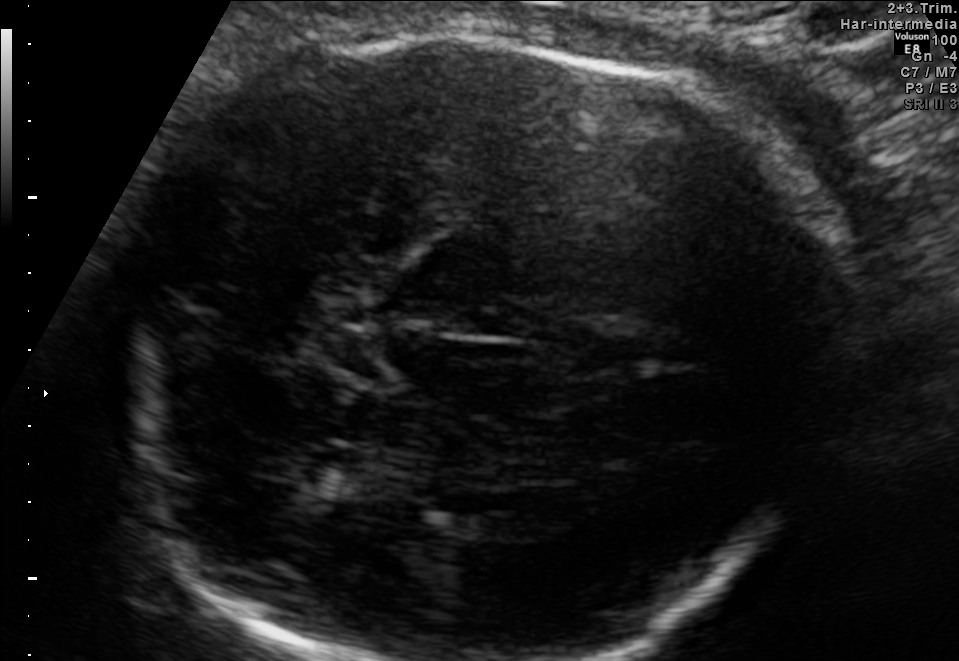
Fetal brain, trans-thalamic plane. Give [x1,y1,x2,y2] bounding boxes for each visible structure among: fetal head, CSP, LV.

Head: [131,22,800,660]
Lateral ventricle: [276,434,379,498]